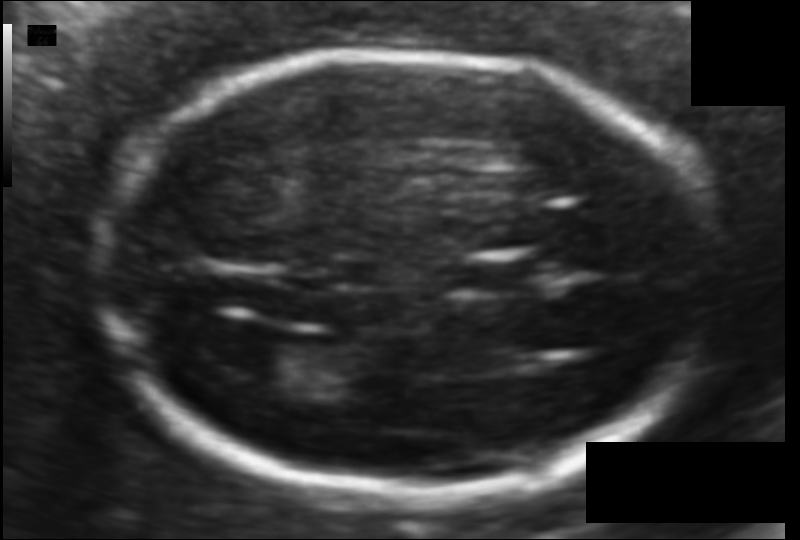
Fetal head ultrasound. Image width: 75.4 mm. Where is the fetal head?

Head bounding box: [103,52,713,499]